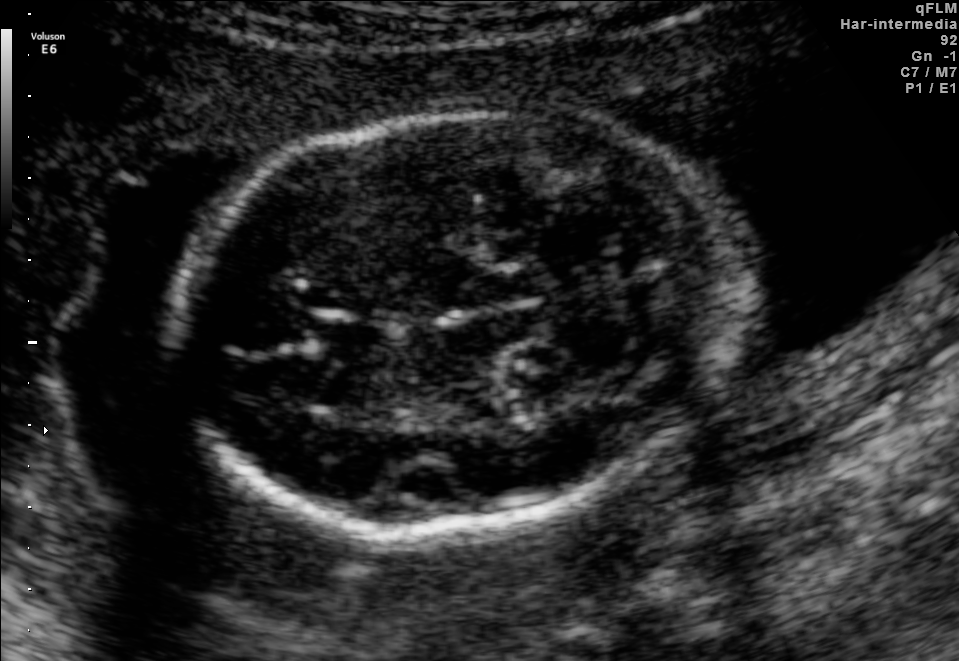
Fetal brain, trans-cerebellum plane. Give [x1,y1,x2,y2] bounding boxes for each visible structure among: fetal head, CSP, LV.

Head: [174,108,737,531]
CSP: [318,316,393,361]